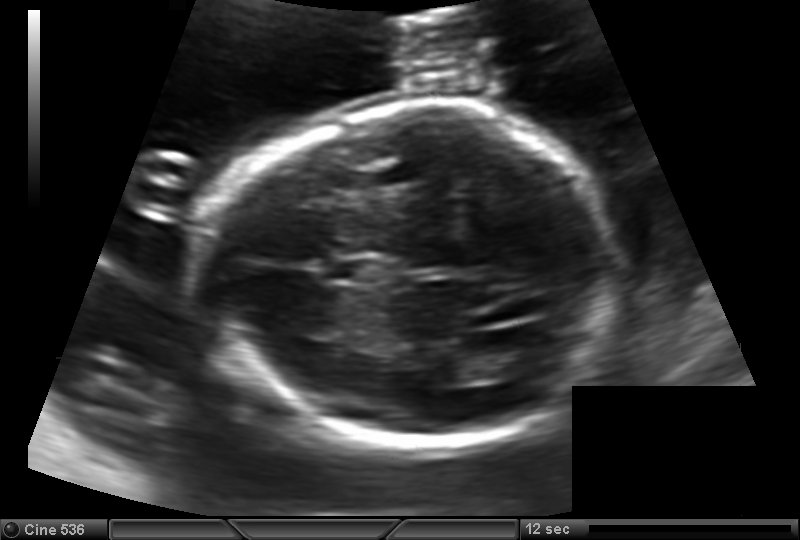
Fetal head ultrasound. Image width: 115.2 mm. Locate the lateral ventricle.

Lateral ventricle: [482,339,550,382]